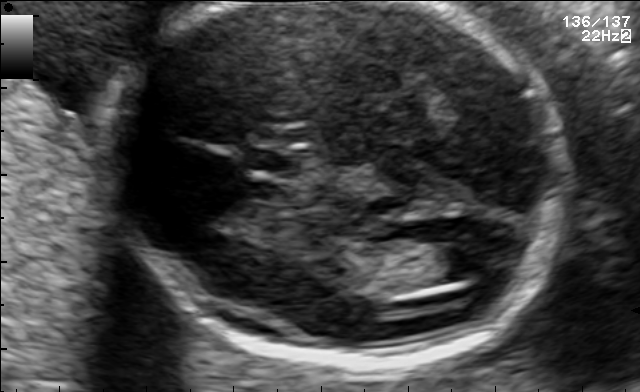
In this fetal brain, trans-ventricular plane, give the bounding box of the cavum septum pellucidum.

[240,144,304,181]